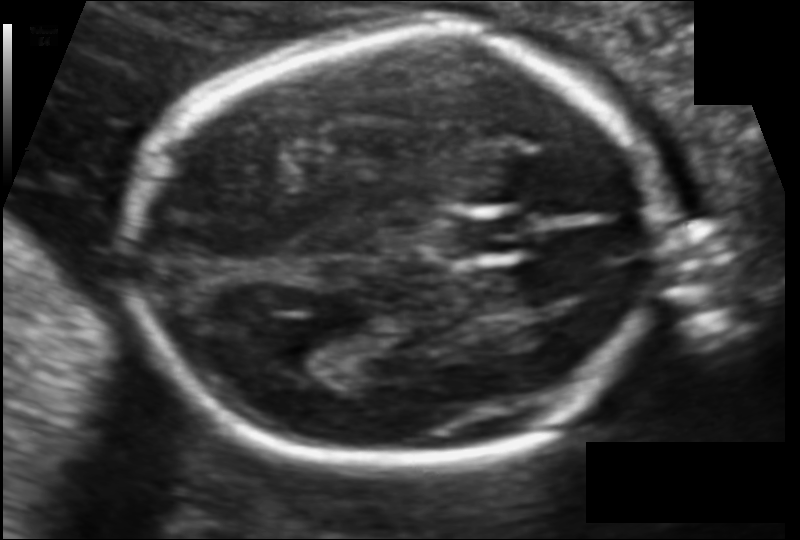
In this fetal head ultrasound, give the bounding box of the cavum septum pellucidum. Image width: 84.9 mm.

[451,212,527,260]